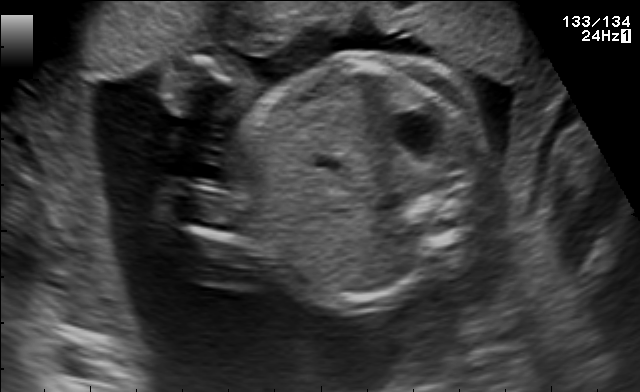
Identify the standard plane in this ultrasound image: fetal abdomen, fetal brain, fetal femur, fetal thorax, maternal cervix, or other. If it's fetal brain and one of the three standard brain planes (trans-thalamic, trans-cerebellum, trans-ventricular), name which.

Fetal abdomen